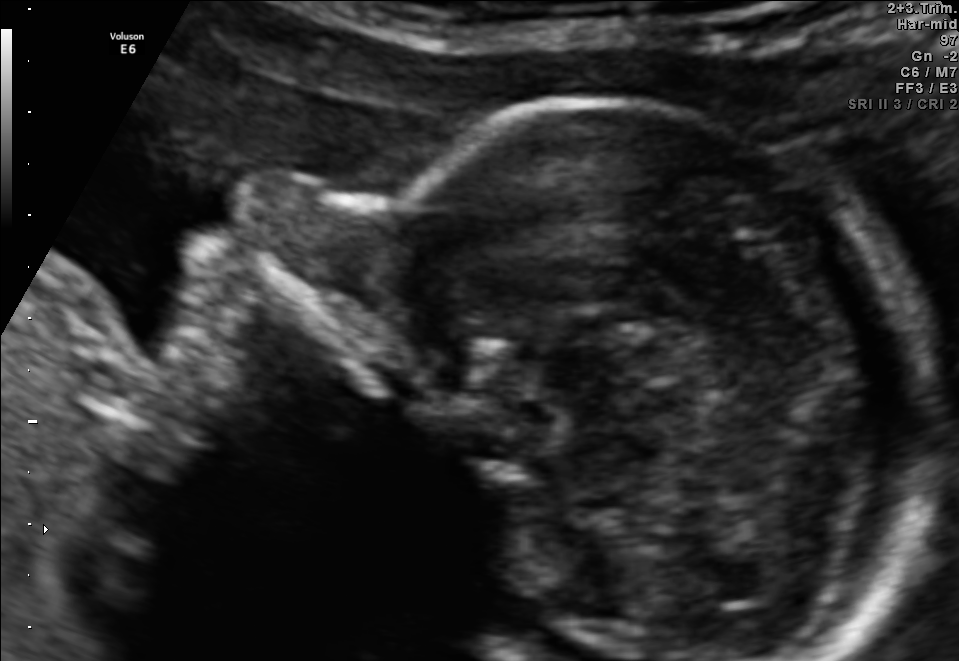
This is a 2D ultrasound frame. Does it show fetal abdomen, fetal brain, fetal femur, fetal thorax, maternal cervix, or other? If it's fetal brain and one of the three standard brain planes (trans-thalamic, trans-cerebellum, trans-ventricular), name which.

Other